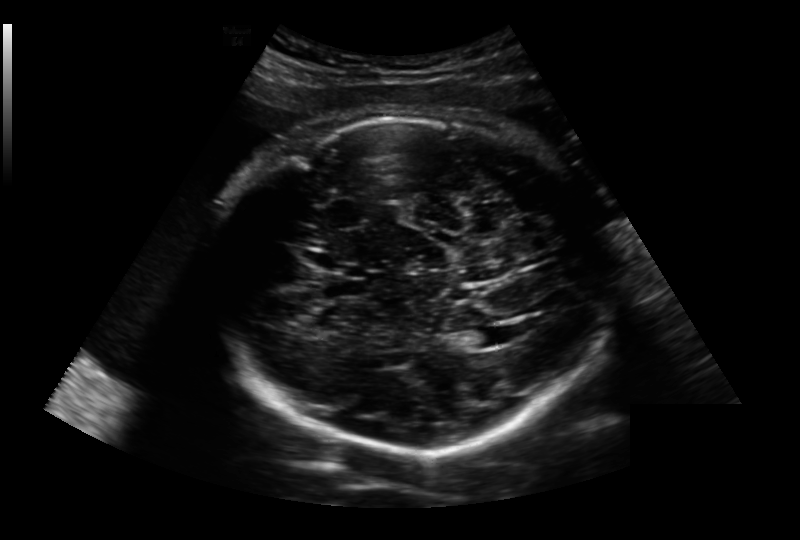
Fetal head ultrasound. Image width: 188.7 mm. Locate the lateral ventricle.

Lateral ventricle: [461,324,509,351]